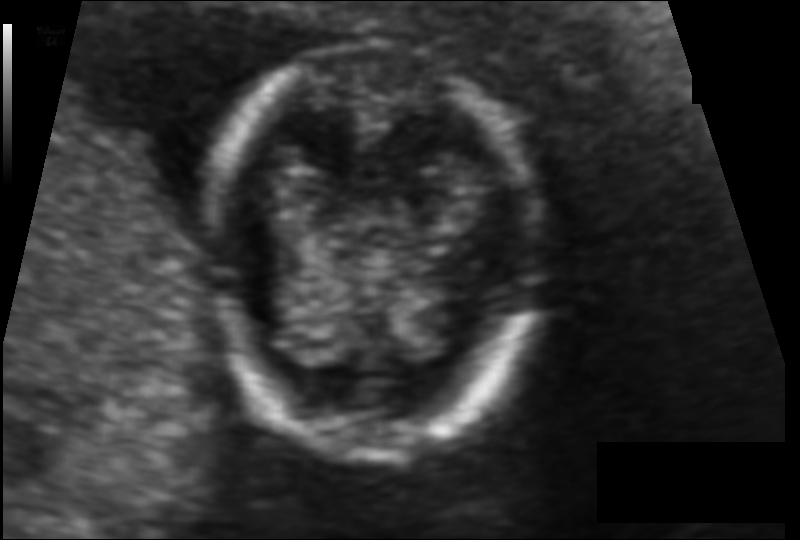
Fetal head ultrasound. Image width: 63.9 mm. Give [x1,y1,x2,y2] bounding boxes for each visible structure among: fetal head, CSP, LV.

Head: [212,46,535,460]